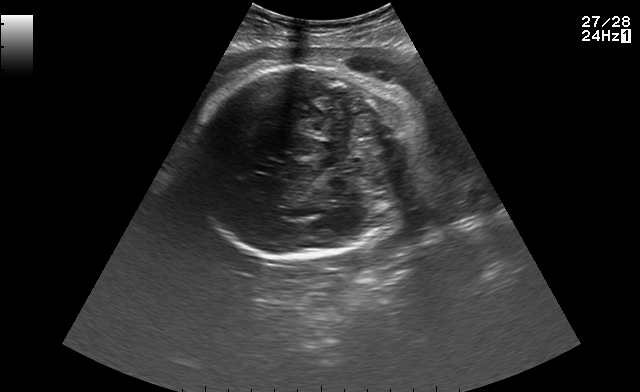
In this fetal brain, trans-cerebellum plane, give the bounding box of the fetal head.

[192,63,411,259]